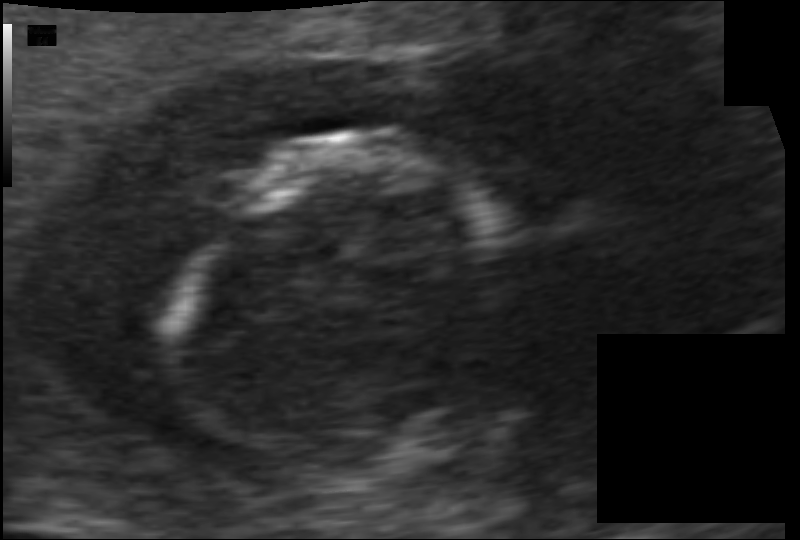
From this fetal ultrasound, estimate the head circumference (image width 55.9 mm).

Head circumference: 77.8 mm.